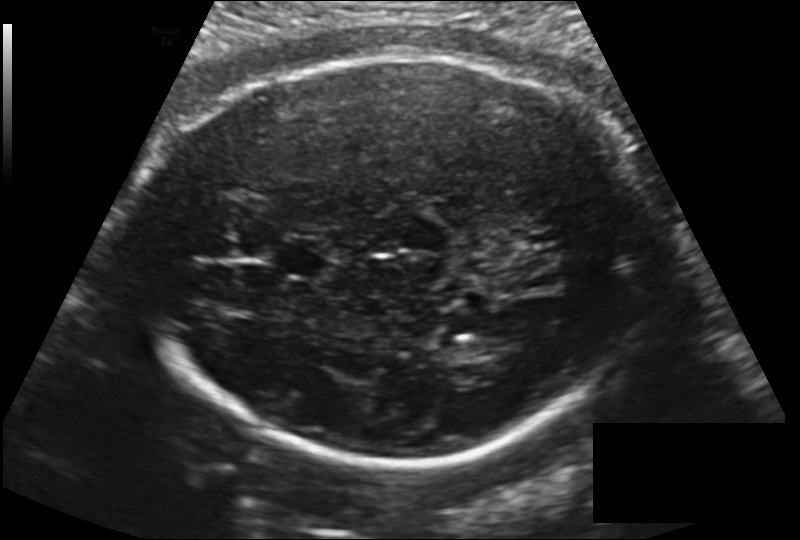
Fetal head ultrasound. Image width: 144.8 mm. Locate the fetal head.

Head: [134,58,657,464]